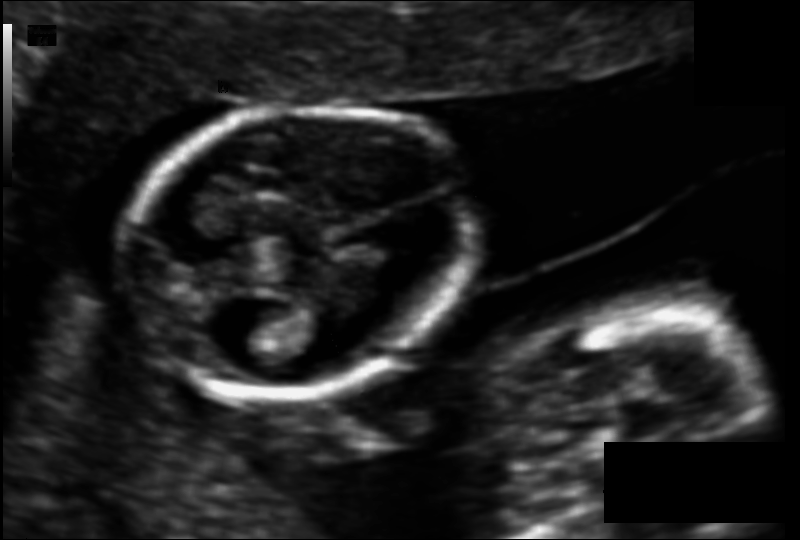
Fetal head ultrasound. Image width: 76.3 mm. Give [x1,y1,x2,y2] bounding boxes for each visible structure among: fetal head, CSP, LV.

Head: [123,105,474,395]